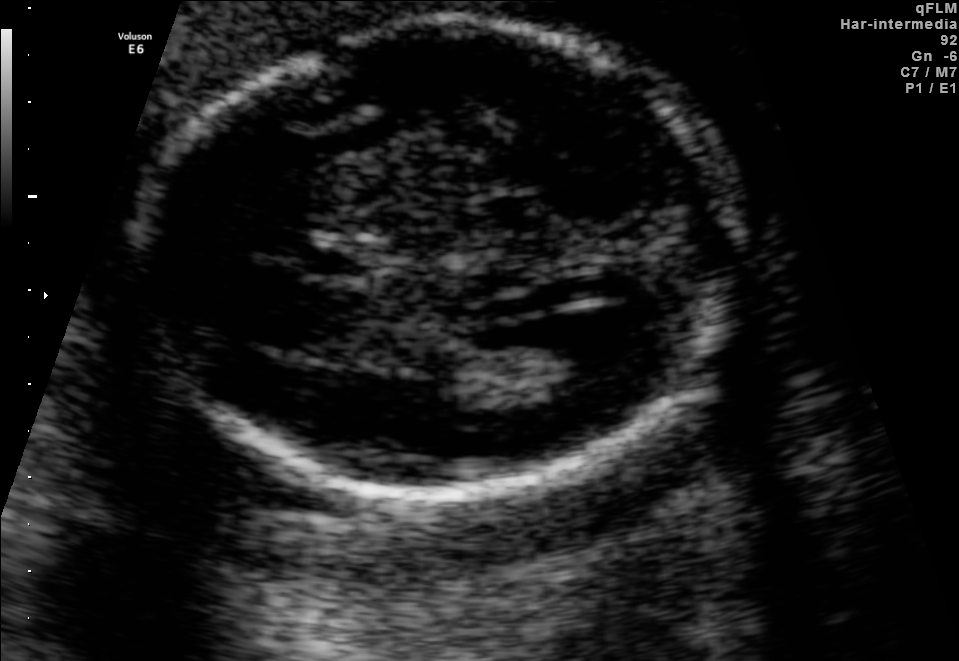
Fetal brain, trans-ventricular plane. Locate the lateral ventricle.

Lateral ventricle: [506,304,632,391]